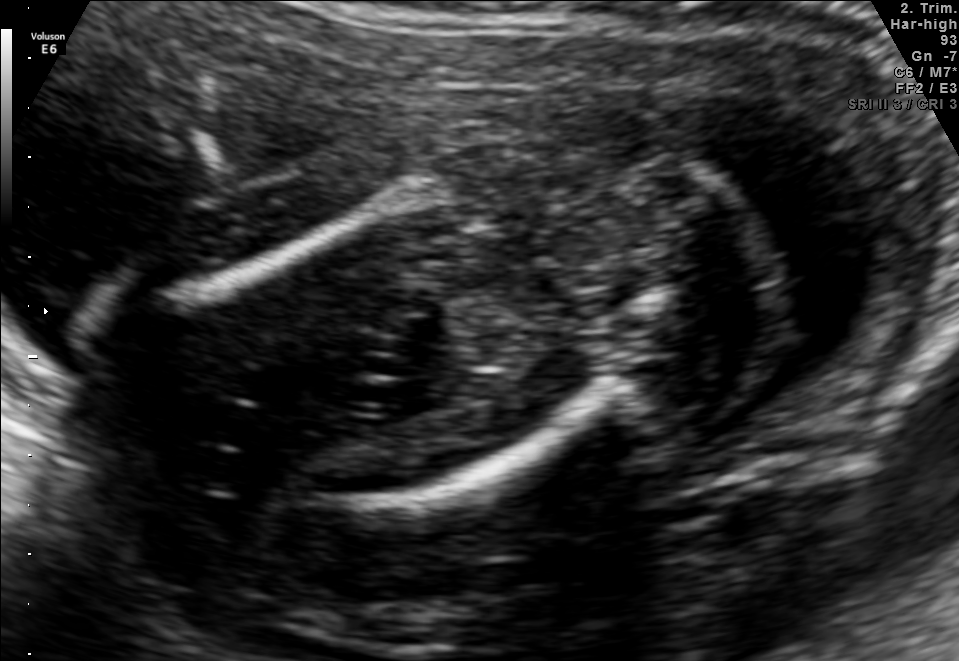
Which standard ultrasound plane is shown: fetal abdomen, fetal brain, fetal femur, fetal thorax, maternal cervix, or other? If it's fetal brain and one of the three standard brain planes (trans-thalamic, trans-cerebellum, trans-ventricular), name which.

Fetal femur